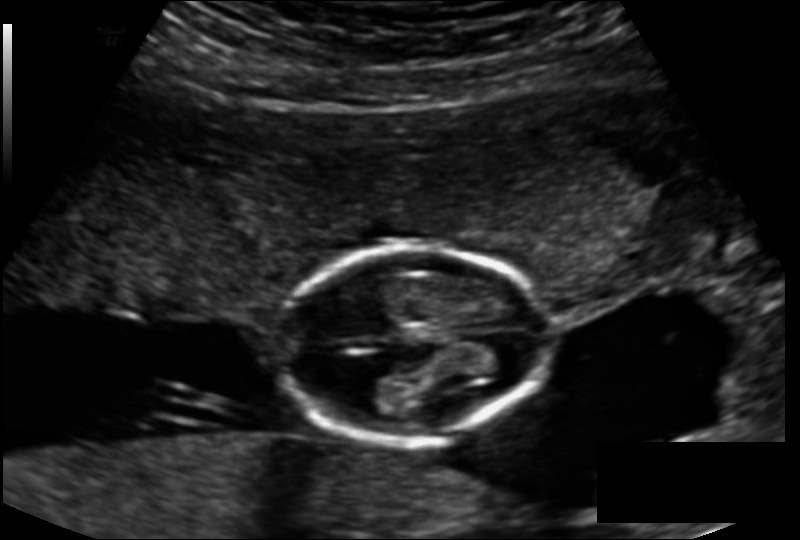
Fetal head ultrasound. Image width: 114.3 mm. Give [x1,y1,x2,y2] bounding boxes for each visible structure among: fetal head, CSP, LV.

Head: [277,247,546,440]